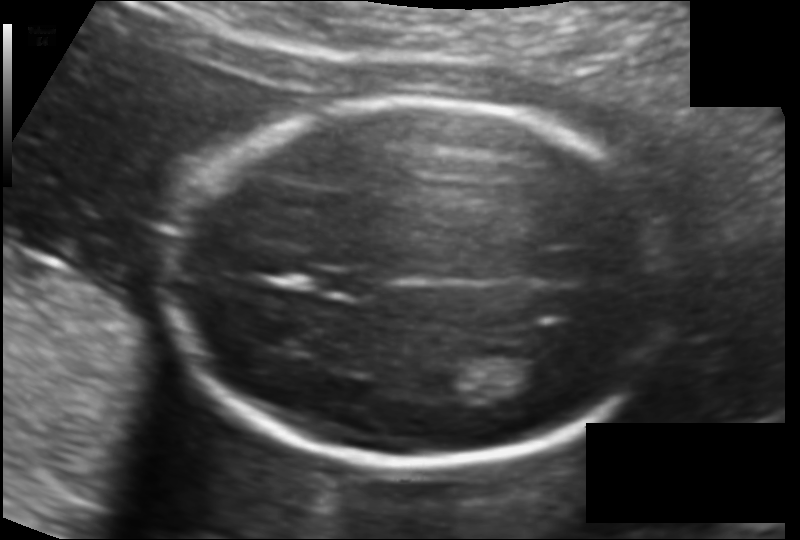
Fetal head ultrasound. Image width: 97.1 mm. Give [x1,y1,x2,y2] bounding boxes for each visible structure among: fetal head, CSP, LV.

Head: [162,100,673,466]
CSP: [312,267,373,298]
Lateral ventricle: [497,346,562,399]